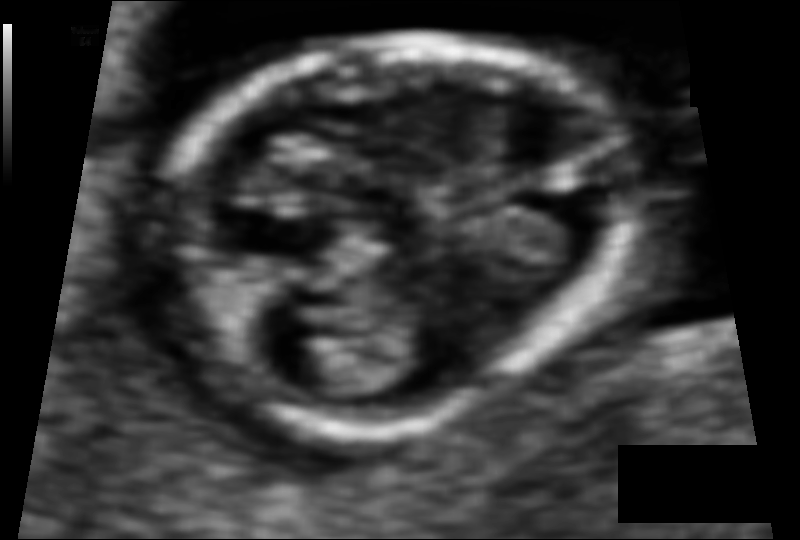
From this fetal ultrasound, estimate the head circumference (image width 47.7 mm).

Head circumference: 85.4 mm.